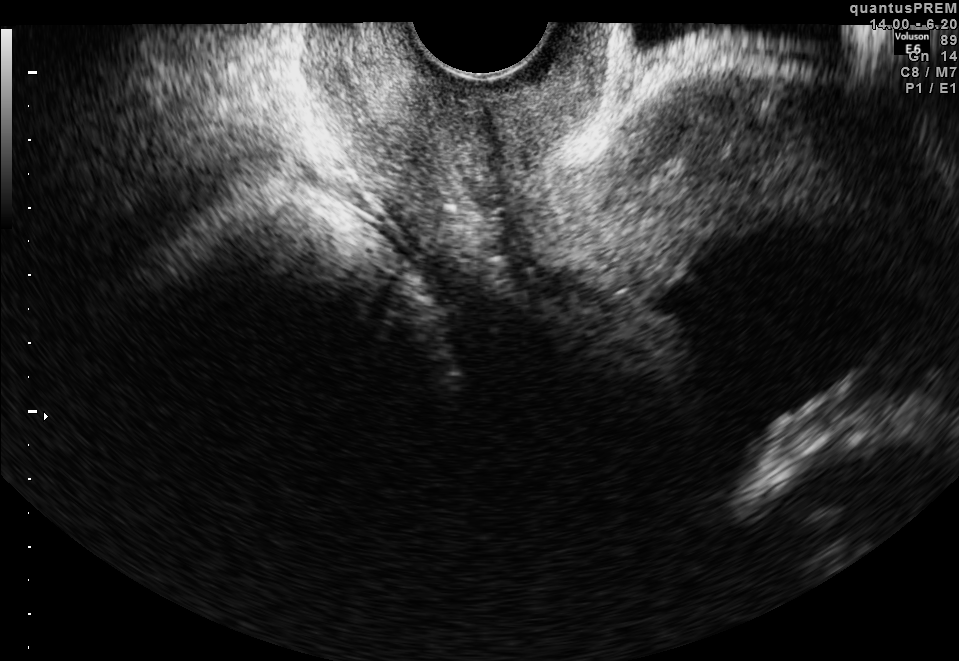
Which standard ultrasound plane is shown: fetal abdomen, fetal brain, fetal femur, fetal thorax, maternal cervix, or other? If it's fetal brain and one of the three standard brain planes (trans-thalamic, trans-cerebellum, trans-ventricular), name which.

Maternal cervix